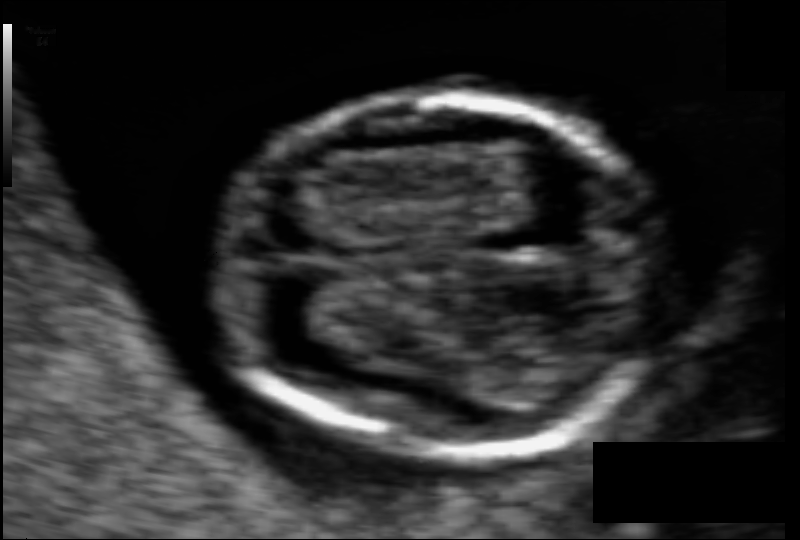
Fetal head ultrasound. Image width: 44.9 mm. Where is the fetal head?

Head bounding box: [214,98,671,450]